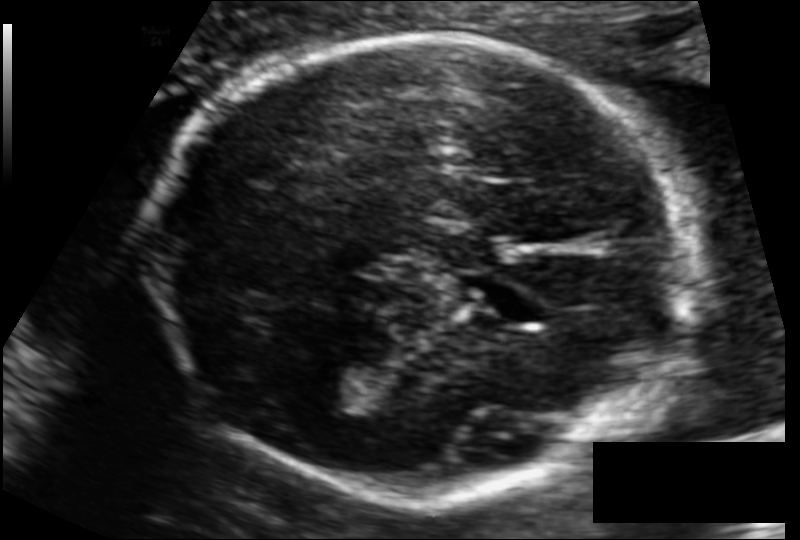
In this fetal head ultrasound, give the bounding box of the fetal head. Image width: 89.9 mm.

[152,33,690,495]